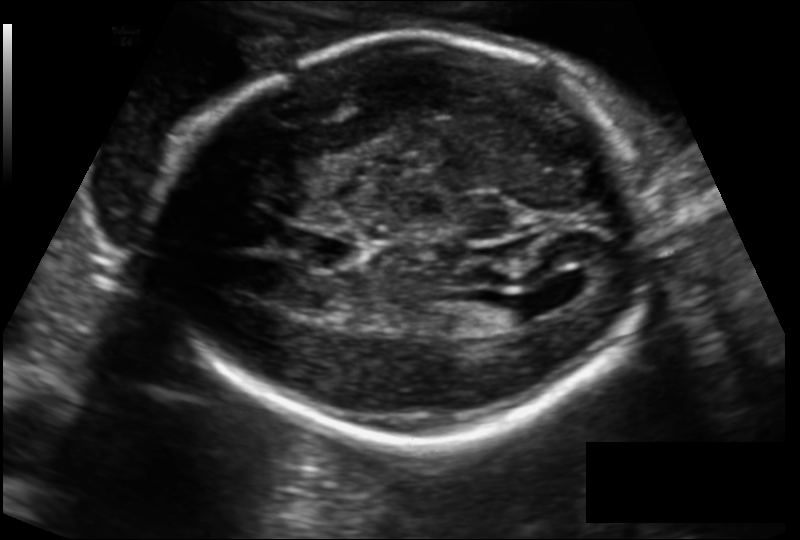
Estimate the fetal head circumference from this 2D ultrasound. Image width: 119.5 mm.

Head circumference: 216.8 mm.